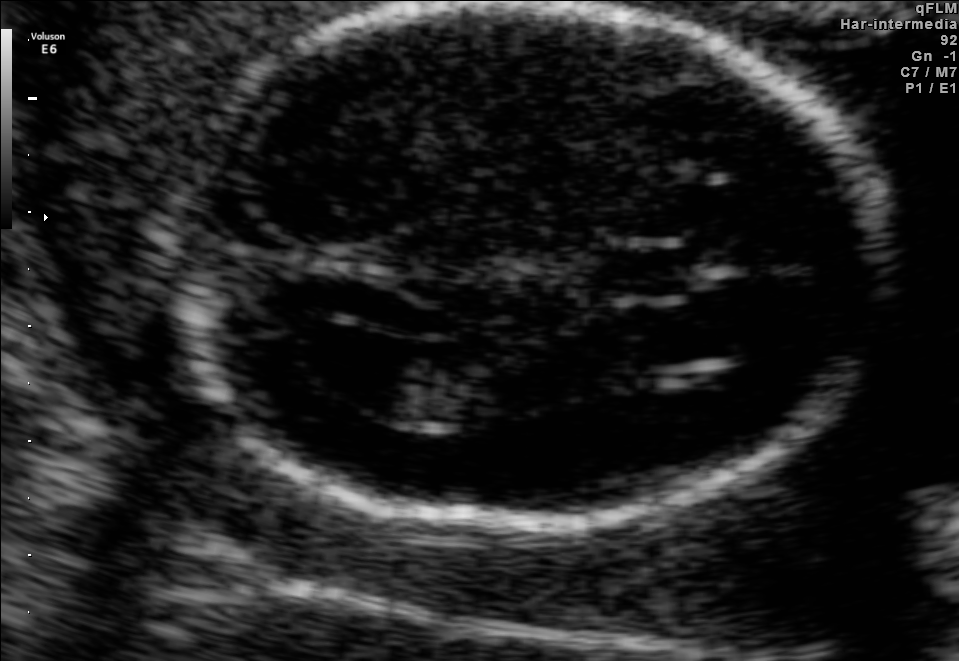
In this fetal brain, trans-ventricular plane, give the bounding box of the cavum septum pellucidum.

[600,246,709,297]